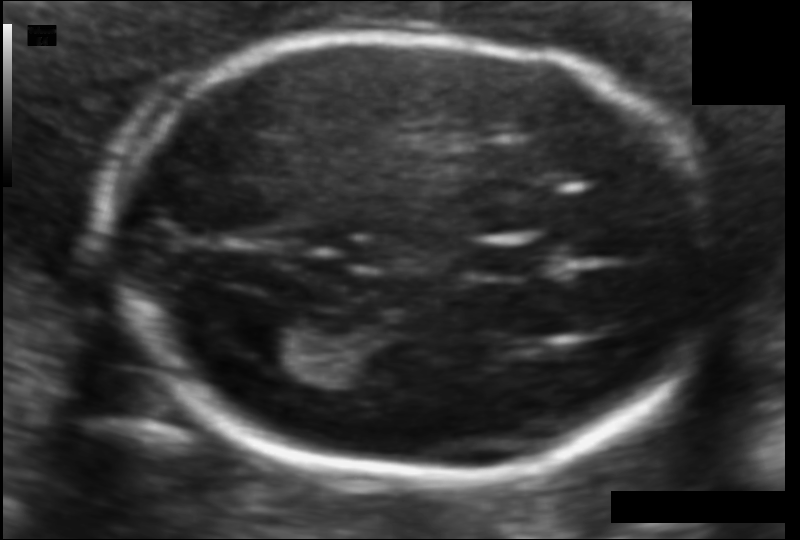
Fetal head ultrasound. Image width: 75.5 mm. Locate the fetal head.

Head: [107,35,720,477]